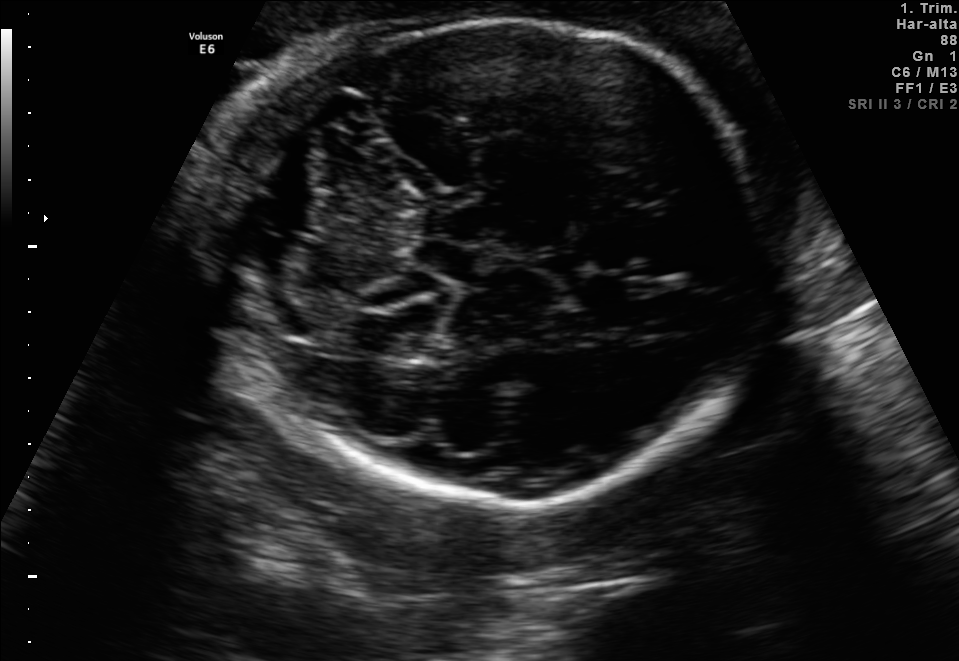
Classify this ultrasound image as one of these — fetal abdomen, fetal brain, fetal femur, fetal thorax, maternal cervix, or other. If it's fetal brain and one of the three standard brain planes (trans-thalamic, trans-cerebellum, trans-ventricular), name which.

Fetal brain (trans-cerebellum plane)